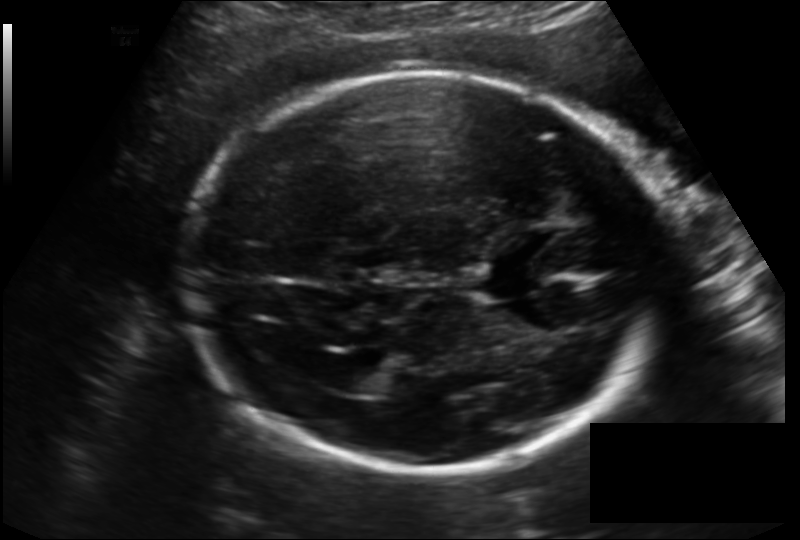
Fetal head ultrasound. Image width: 133.1 mm. Give [x1,y1,x2,y2] bounding boxes for each visible structure among: fetal head, CSP, LV.

Head: [189,74,663,476]
CSP: [474,256,543,302]
Lateral ventricle: [333,363,385,396]